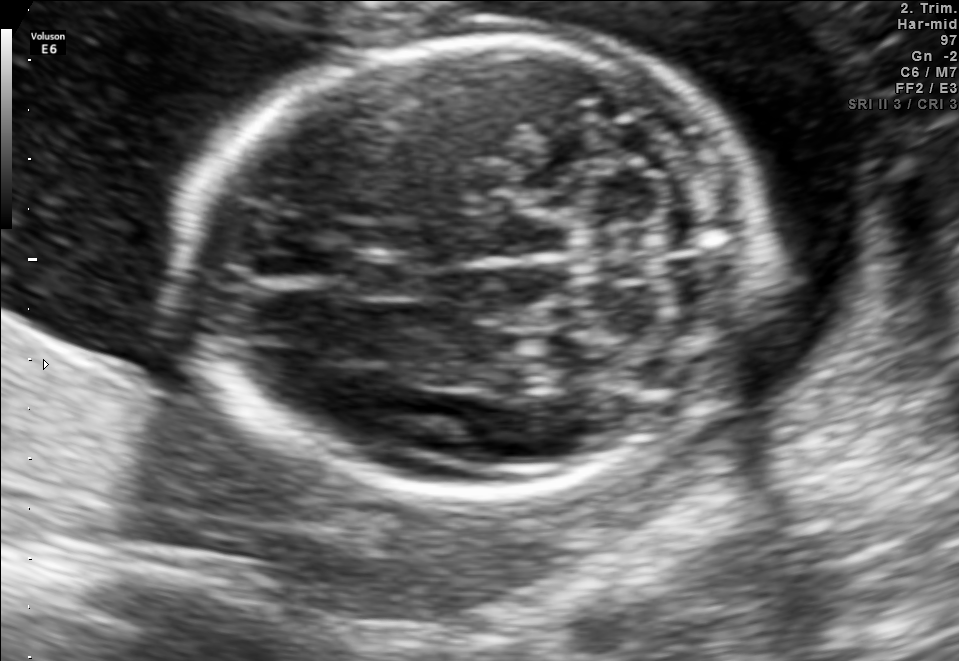
Fetal brain, trans-cerebellum plane. Locate the cavum septum pellucidum.

CSP: [346,253,420,300]